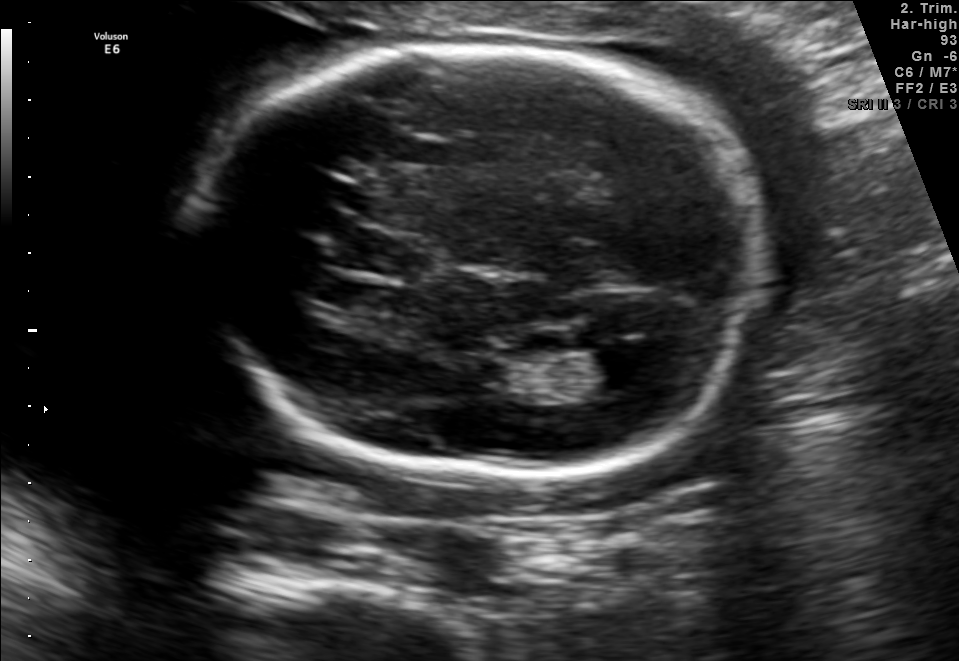
Fetal brain, trans-ventricular plane. Where is the lateral ventricle?

Lateral ventricle bounding box: [576,344,664,400]